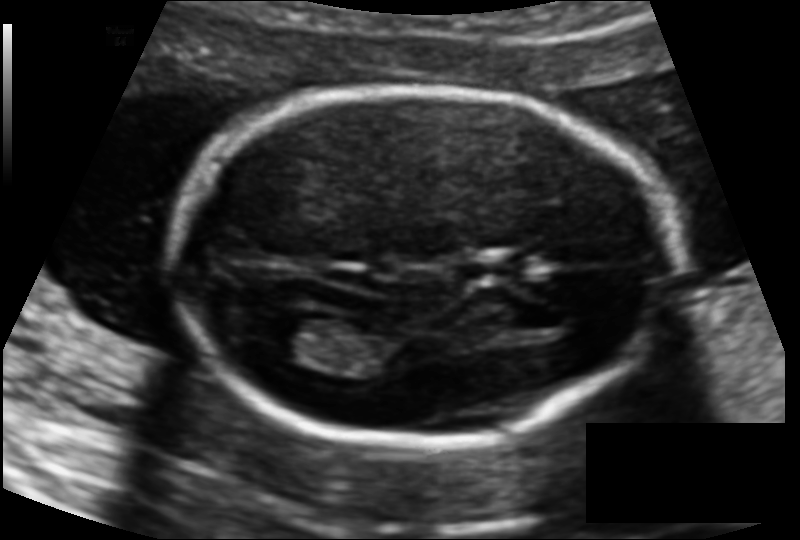
In this fetal head ultrasound, give bounding boxes for the head outline, cavum septum pellucidum (CSP), and lateral ventricle (LV), where visible. Image width: 91.5 mm.

Head: [173,86,677,444]
CSP: [453,255,517,285]
Lateral ventricle: [257,312,334,366]